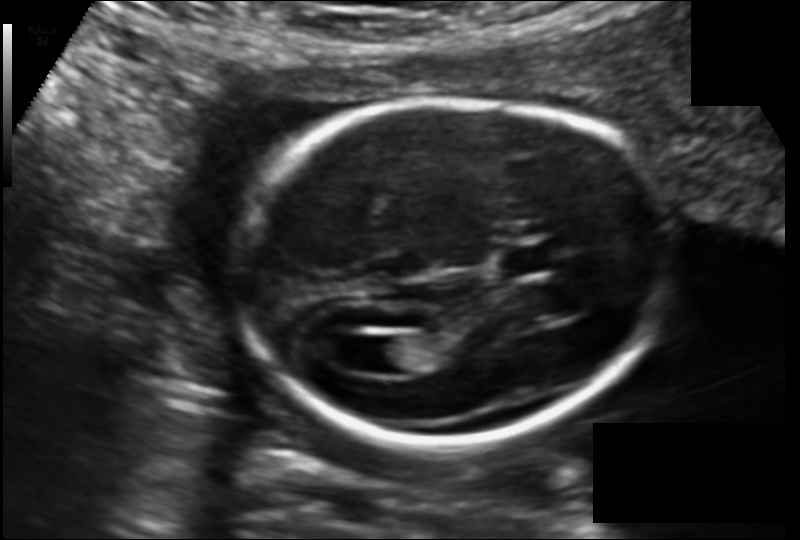
Fetal head ultrasound. Image width: 107.8 mm. Where is the lateral ventricle?

Lateral ventricle bounding box: [366,335,420,374]